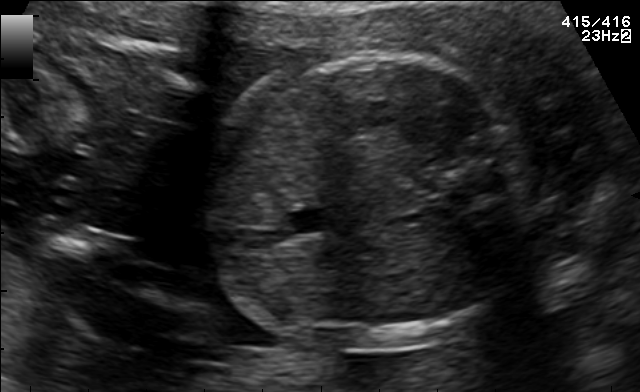
Identify the standard plane in this ultrasound image: fetal abdomen, fetal brain, fetal femur, fetal thorax, maternal cervix, or other. If it's fetal brain and one of the three standard brain planes (trans-thalamic, trans-cerebellum, trans-ventricular), name which.

Fetal abdomen